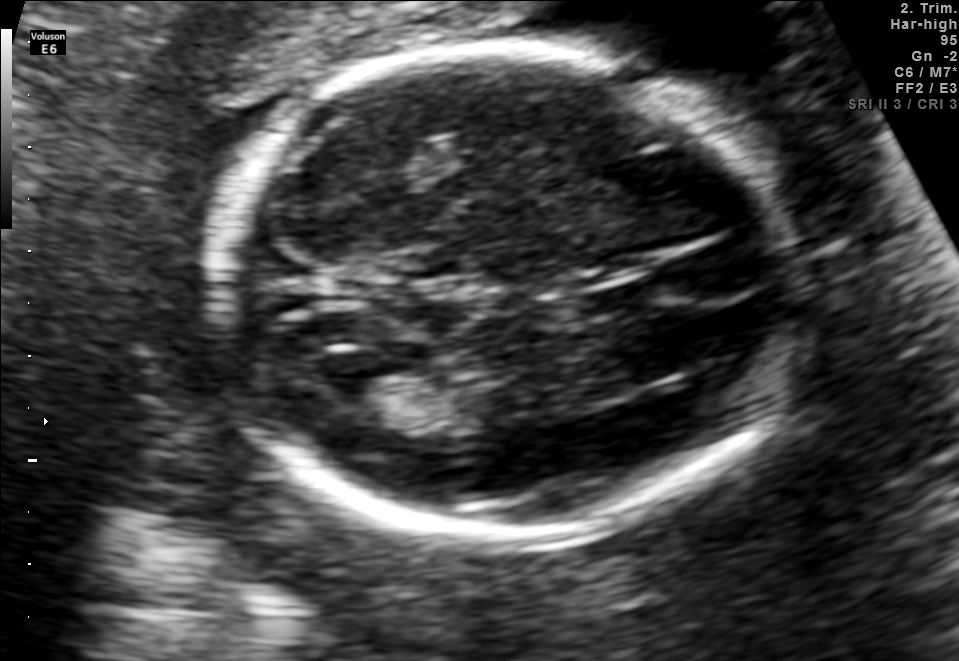
Fetal brain, trans-ventricular plane. Locate the fetal head.

Head: [192,37,825,550]